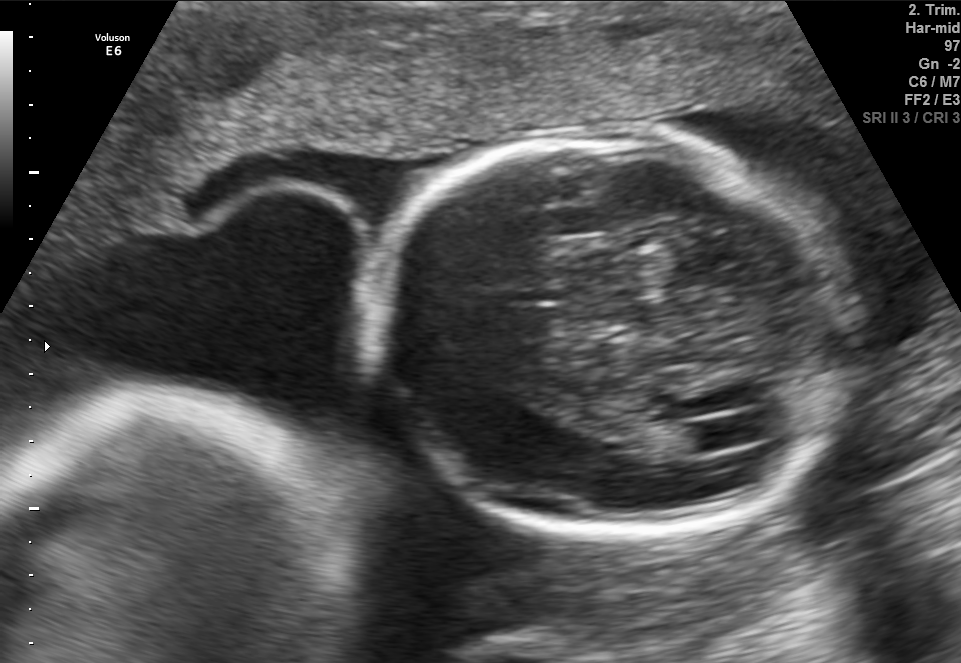
Fetal brain, trans-ventricular plane. Where is the fetal head?

Head bounding box: [354,124,870,541]